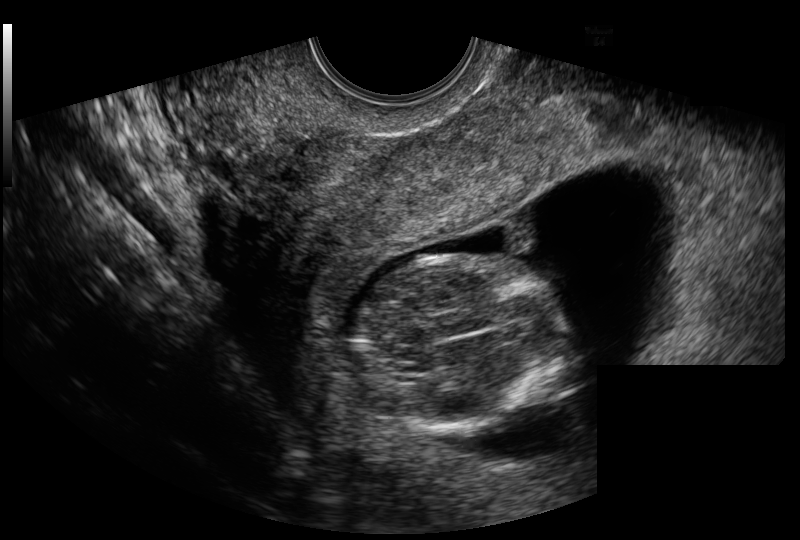
Fetal head ultrasound. Image width: 103.2 mm. Give [x1,y1,x2,y2] bounding boxes for each visible structure among: fetal head, CSP, LV.

Head: [356,256,569,433]